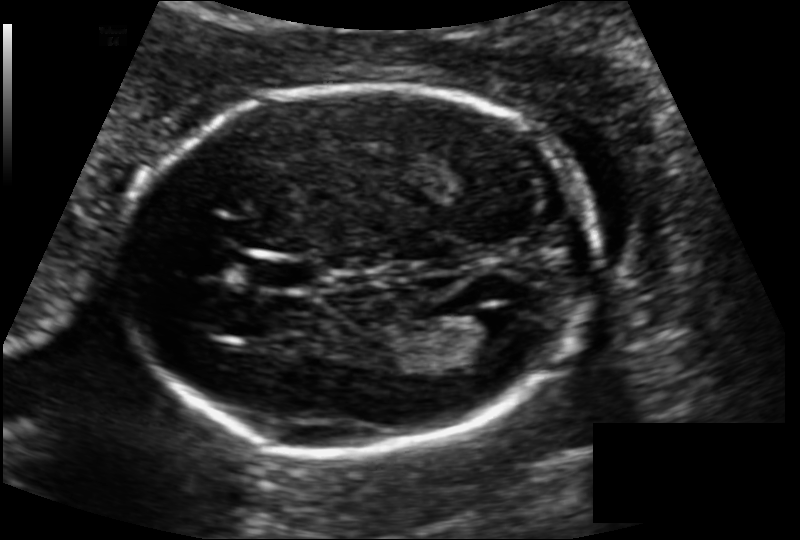
Fetal head ultrasound. Image width: 99.0 mm. Where is the fetal head?

Head bounding box: [121,87,601,457]